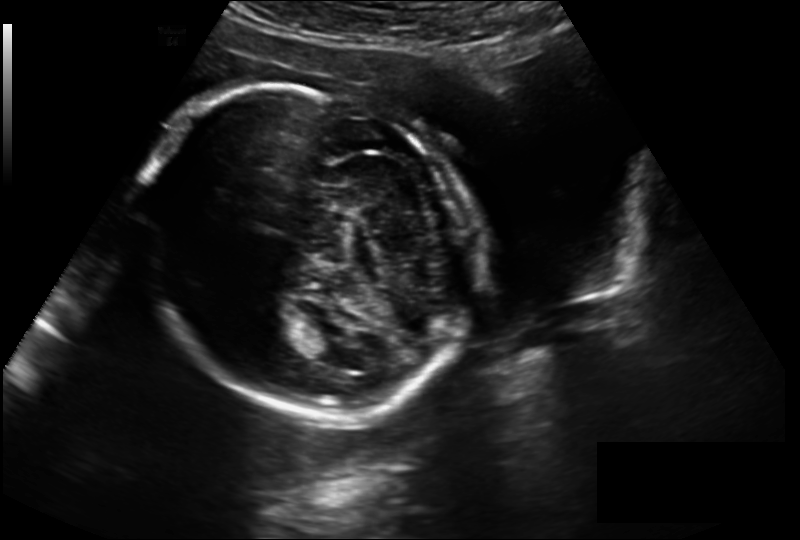
Fetal head ultrasound. Image width: 168.8 mm. Where is the fetal head?

Head bounding box: [141,85,465,422]